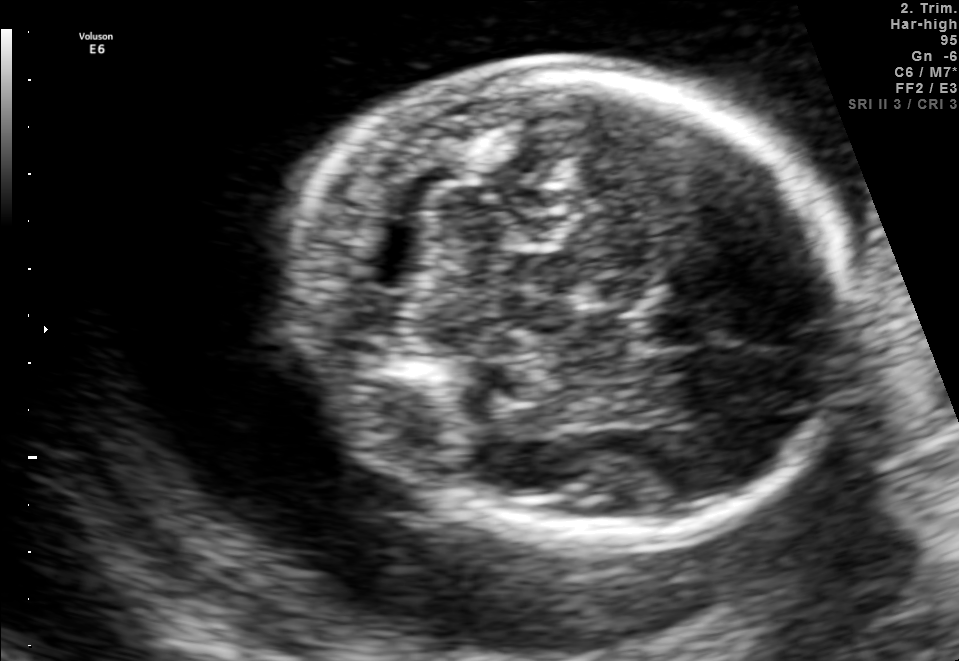
In this fetal brain, trans-cerebellum plane, give the bounding box of the fetal head.

[297,63,846,538]